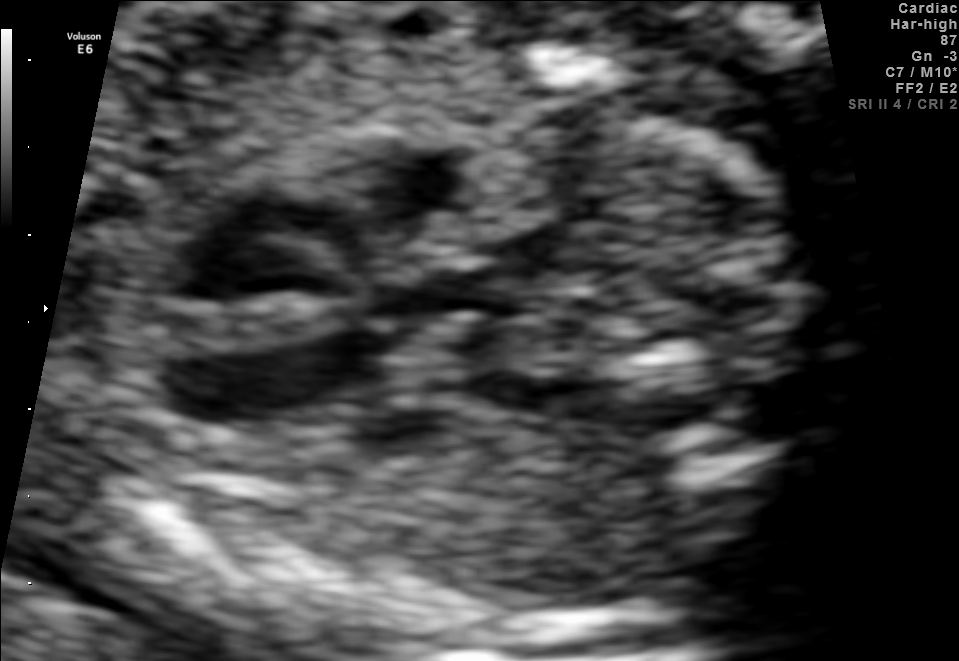
Which standard ultrasound plane is shown: fetal abdomen, fetal brain, fetal femur, fetal thorax, maternal cervix, or other? If it's fetal brain and one of the three standard brain planes (trans-thalamic, trans-cerebellum, trans-ventricular), name which.

Fetal thorax